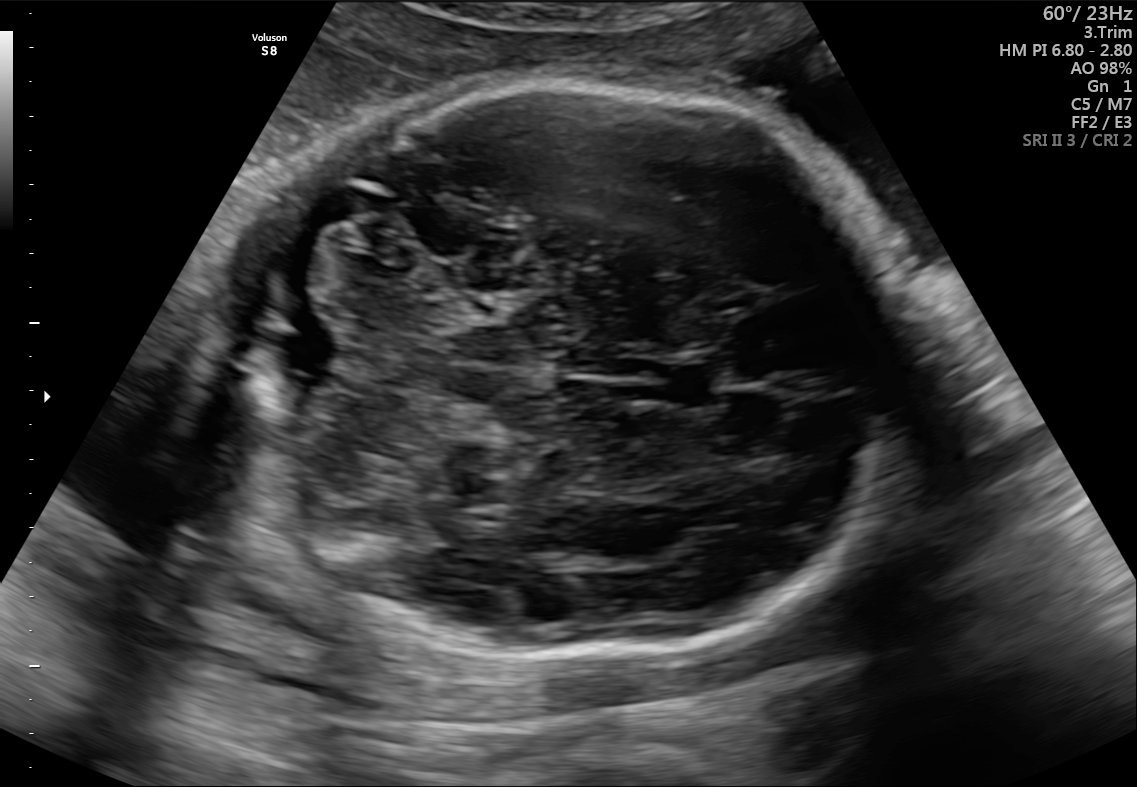
Fetal brain, trans-cerebellum plane. Locate the fetal head.

Head: [209,81,909,663]